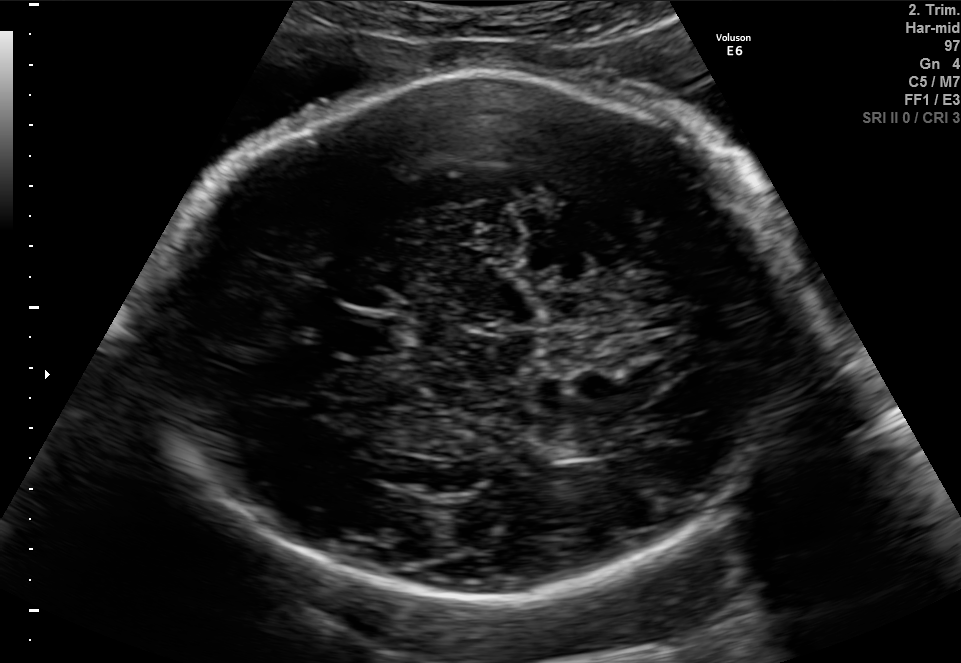
Fetal brain, trans-thalamic plane. Locate the fetal head.

Head: [153,71,814,594]